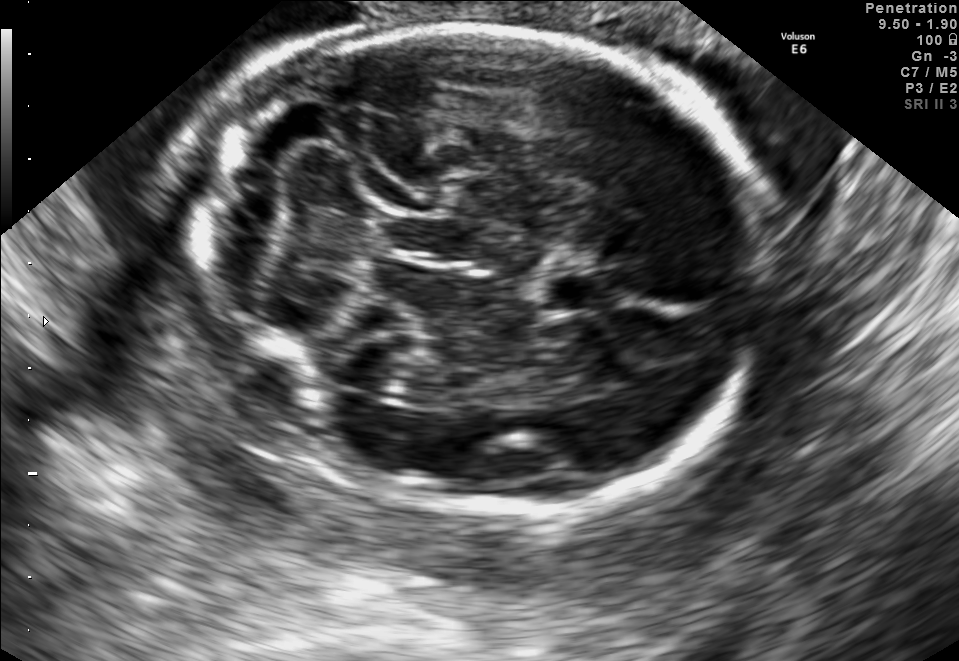
Fetal brain, trans-cerebellum plane. Give [x1,y1,x2,y2] bounding boxes for each visible structure among: fetal head, CSP, LV.

Head: [189,29,768,514]
CSP: [535,267,625,317]